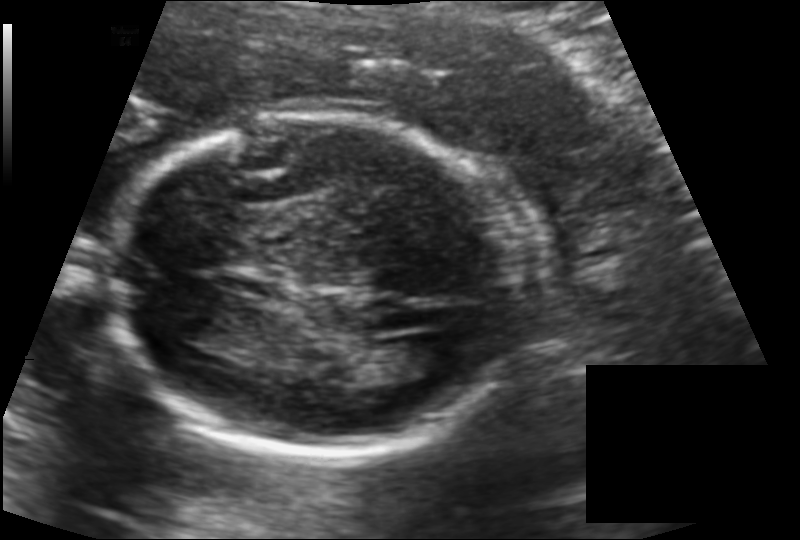
Estimate the fetal head circumference from this 2D ultrasound. Image width: 113.5 mm.

Head circumference: 172.3 mm.